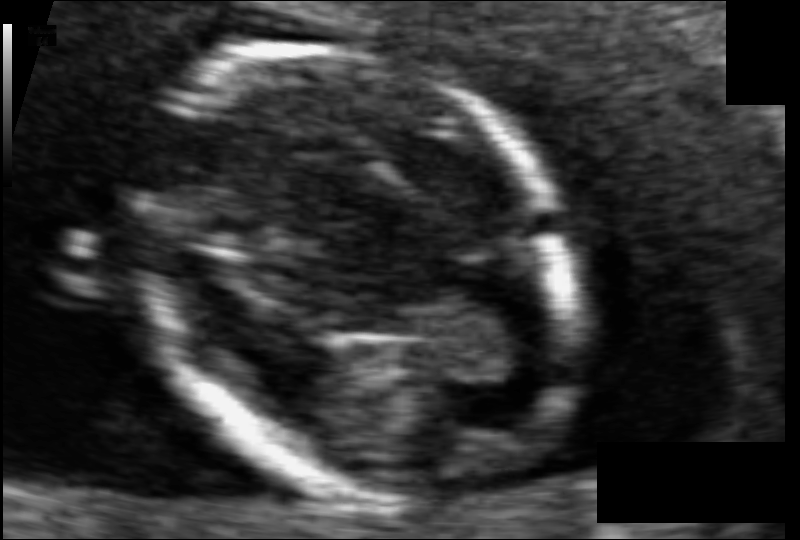
Fetal head ultrasound. Image width: 48.9 mm. Locate the fetal head and, if visible, the cavum septum pellucidum (CSP) and lateral ventricle (LV). Give bounding boxes as [x1,y1,x2,y2].

Head: [137,47,568,498]